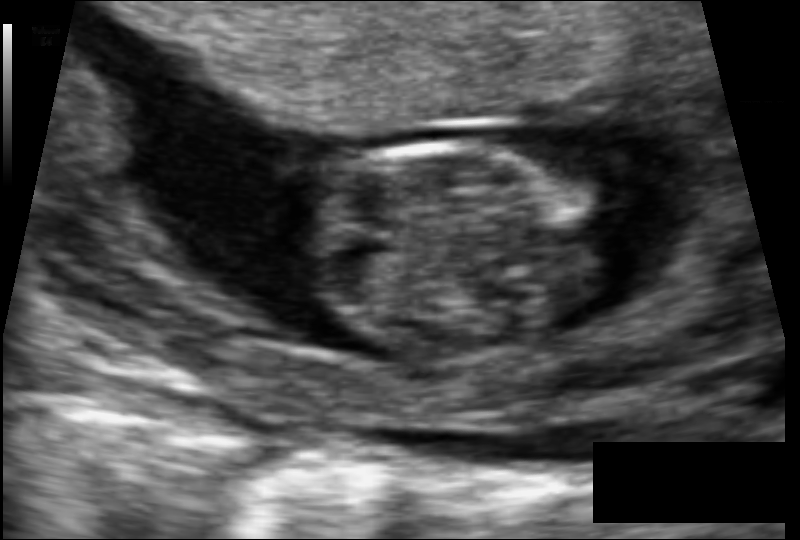
From this fetal ultrasound, estimate the head circumference (image width 61.8 mm).

Head circumference: 60.3 mm.